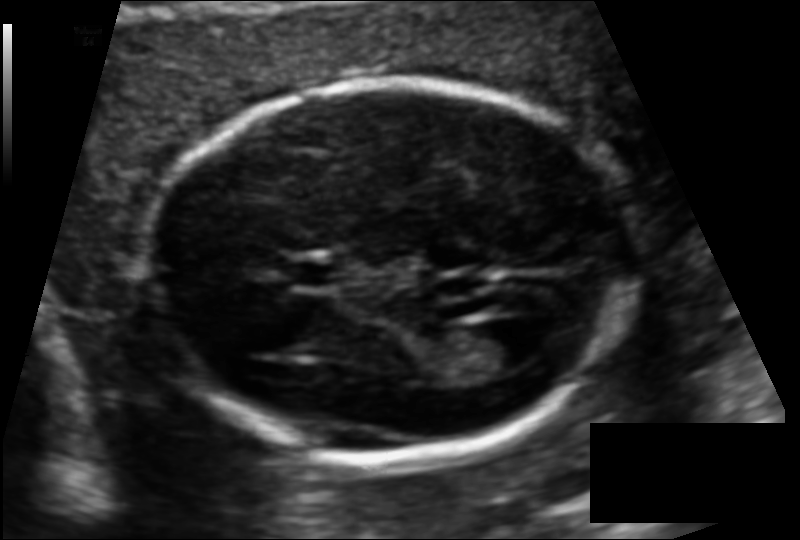
Fetal head ultrasound. Image width: 88.0 mm. Where is the fetal head?

Head bounding box: [148,79,631,457]